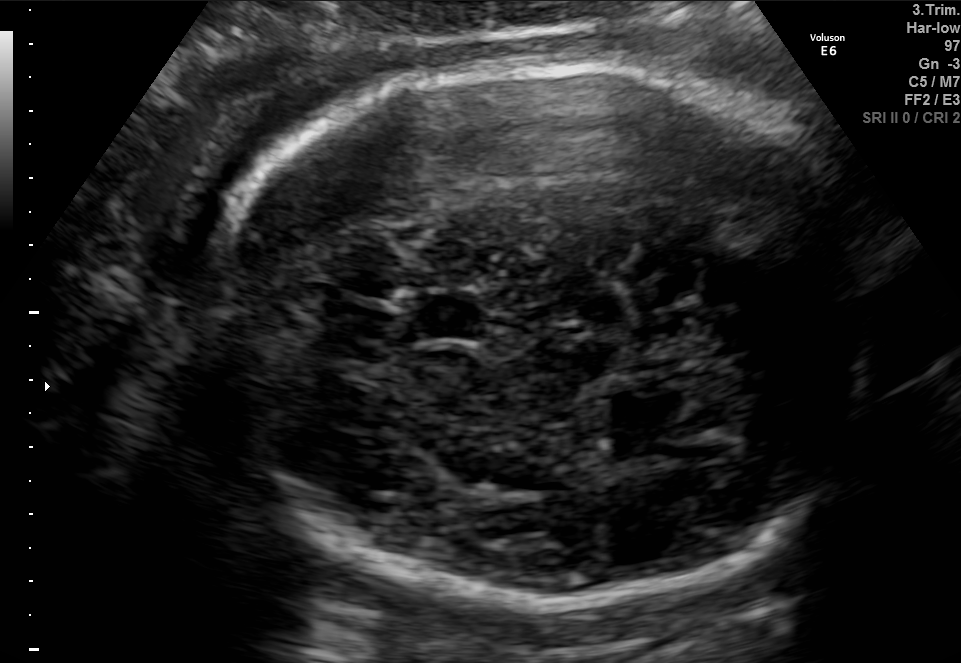
Fetal brain, trans-thalamic plane. Locate the cavum septum pellucidum.

CSP: [412,293,489,343]